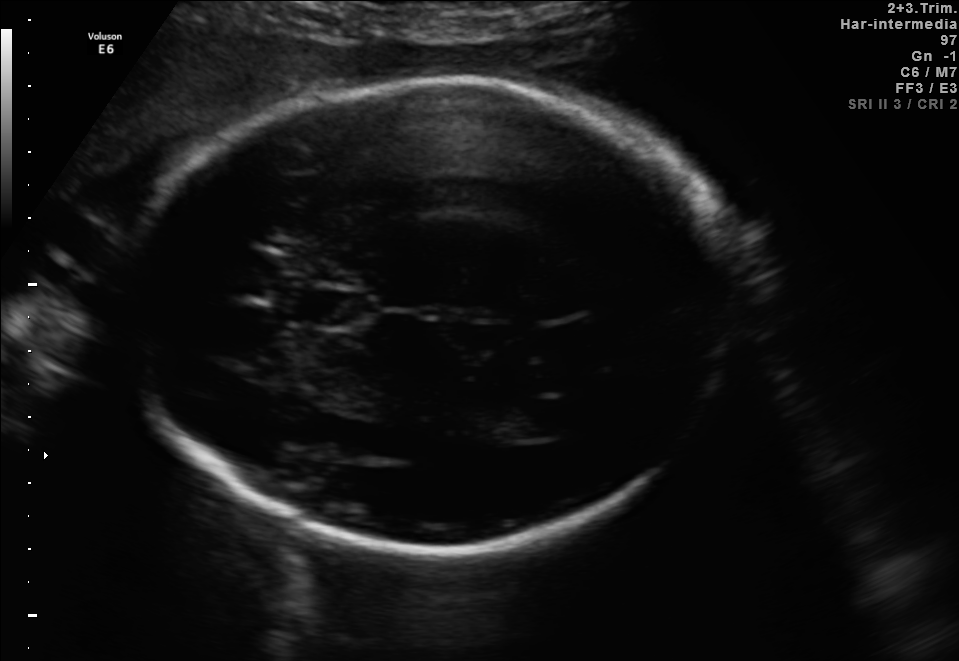
Fetal brain, trans-thalamic plane. Locate the lateral ventricle.

Lateral ventricle: [496,398,569,441]